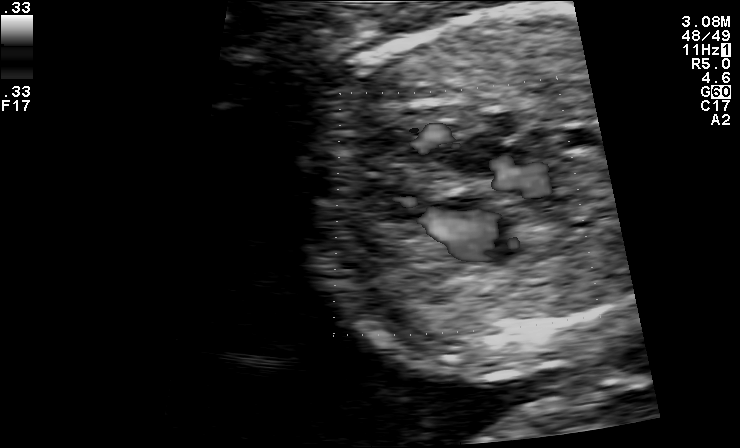
Identify the standard plane in this ultrasound image: fetal abdomen, fetal brain, fetal femur, fetal thorax, maternal cervix, or other. If it's fetal brain and one of the three standard brain planes (trans-thalamic, trans-cerebellum, trans-ventricular), name which.

Other